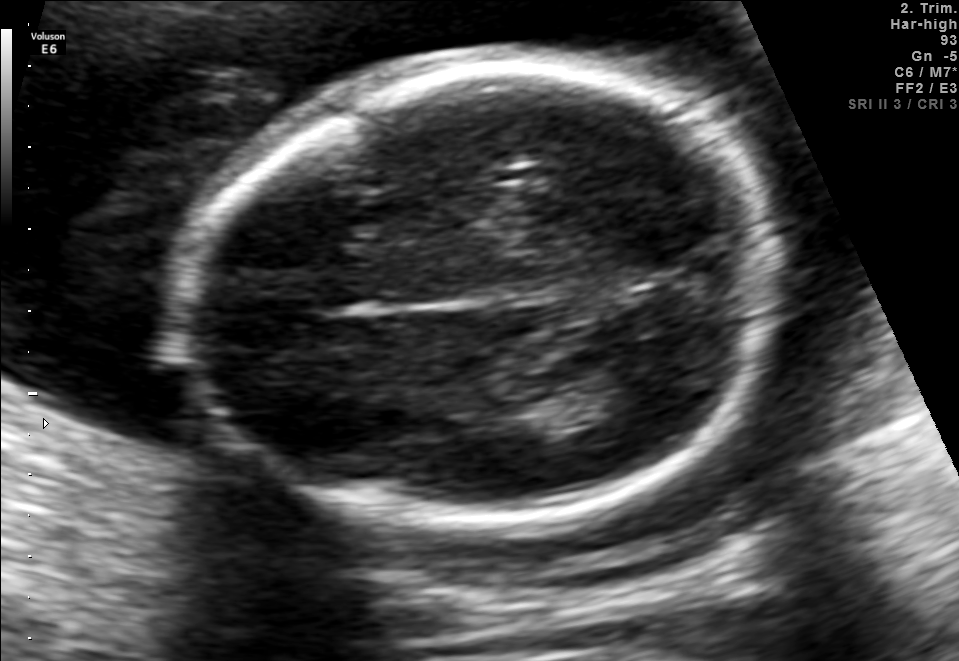
Fetal brain, trans-thalamic plane. Locate the fetal head and, if visible, the cavum septum pellucidum (CSP) and lateral ventricle (LV). Give bounding boxes as [x1,y1,x2,y2].

Head: [183,64,782,521]
Lateral ventricle: [565,359,661,427]